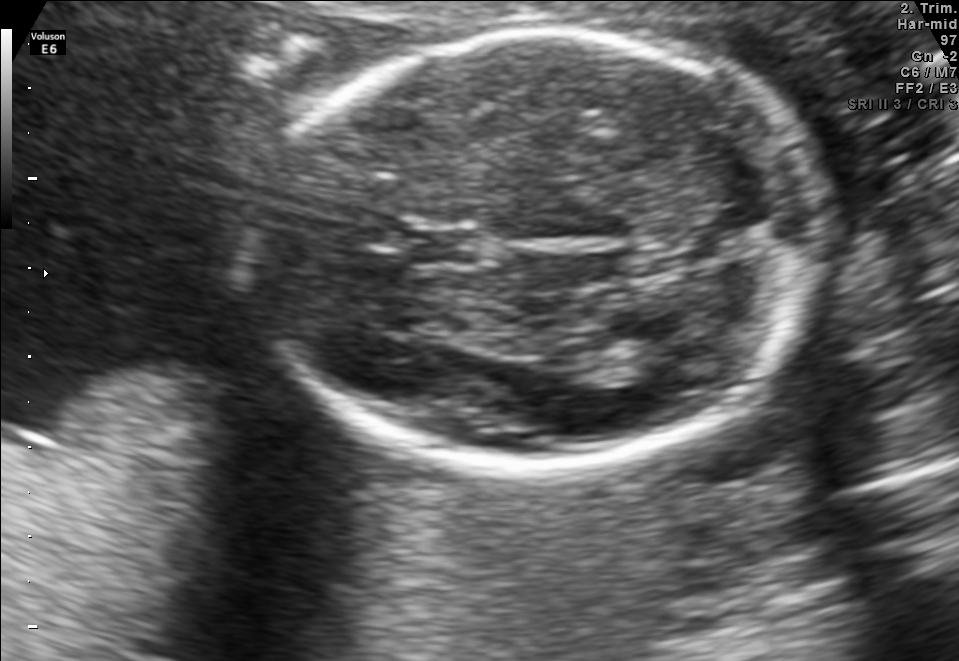
Fetal brain, trans-thalamic plane. Where is the fetal head?

Head bounding box: [257,34,820,463]